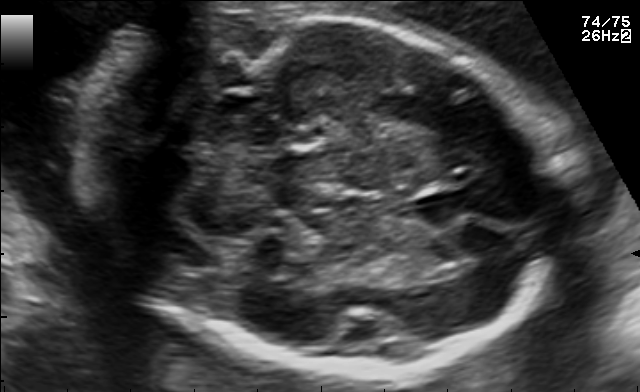
Fetal brain, trans-cerebellum plane. Where is the fetal head?

Head bounding box: [93,12,559,372]